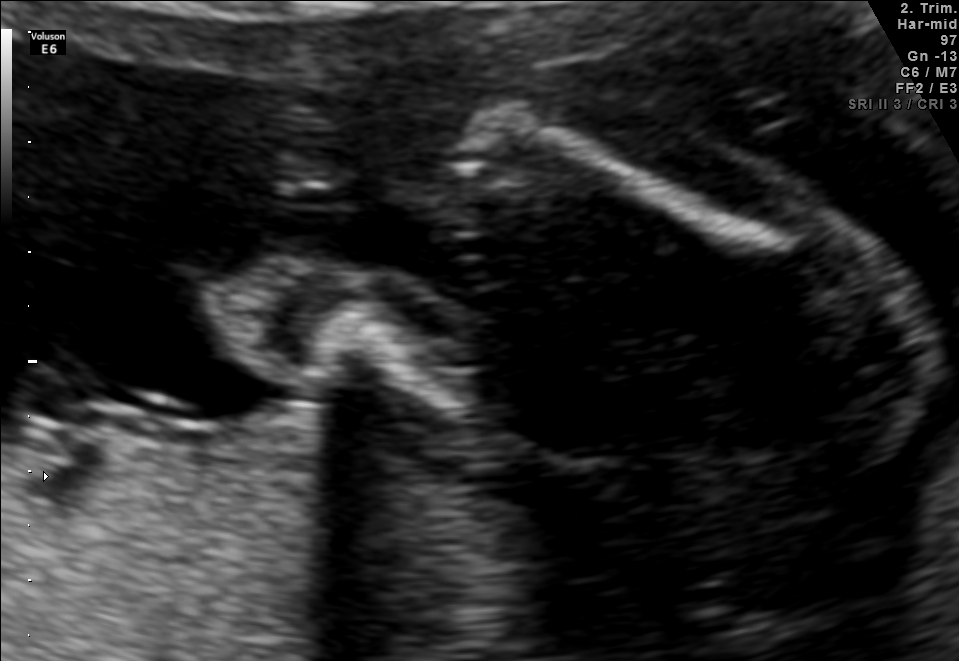
Which standard ultrasound plane is shown: fetal abdomen, fetal brain, fetal femur, fetal thorax, maternal cervix, or other? If it's fetal brain and one of the three standard brain planes (trans-thalamic, trans-cerebellum, trans-ventricular), name which.

Fetal femur